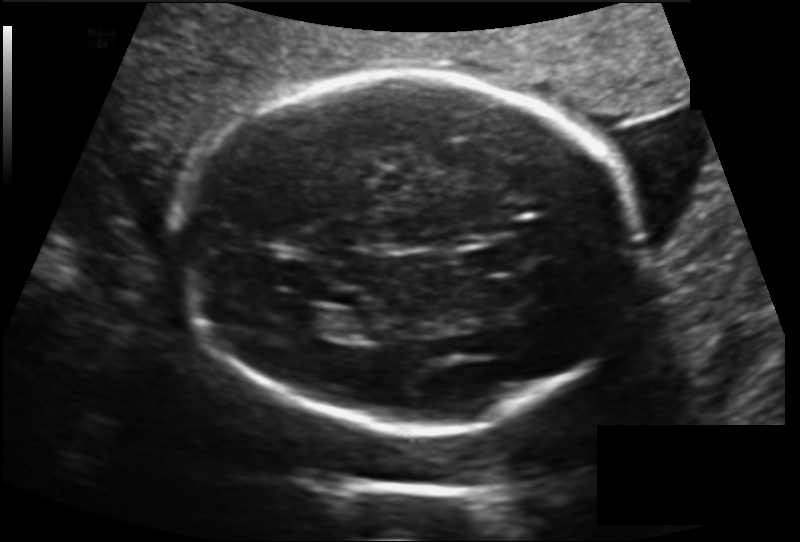
Estimate the fetal head circumference from this 2D ultrasound. Image width: 127.7 mm.

Head circumference: 212.1 mm.